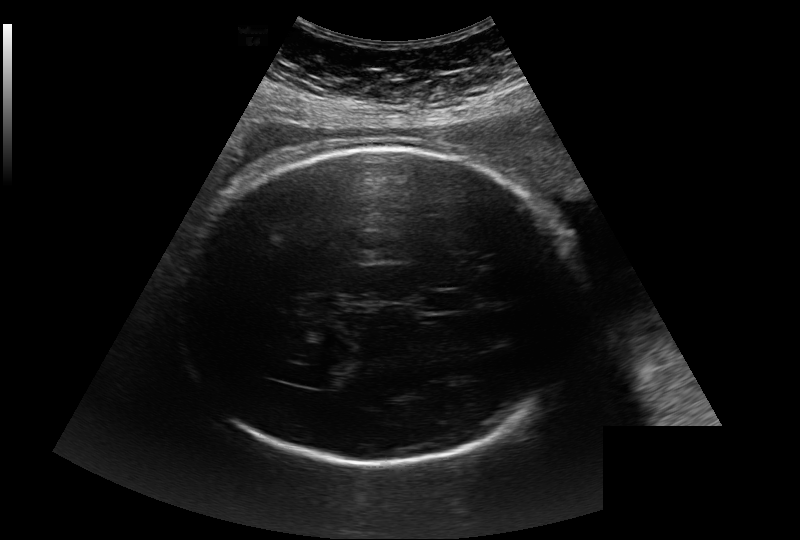
Estimate the fetal head circumference from this 2D ultrasound. Image width: 227.4 mm.

Head circumference: 324.0 mm.